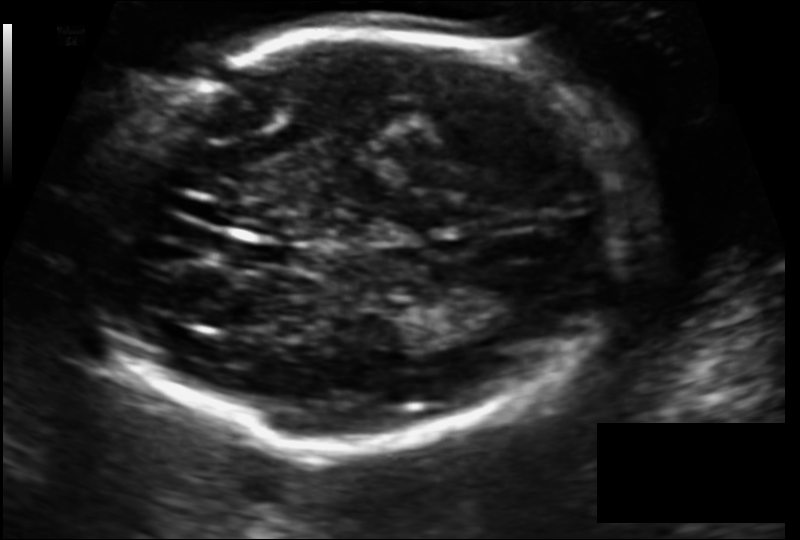
From this fetal ultrasound, estimate the head circumference (image width 98.9 mm).

Head circumference: 191.9 mm.